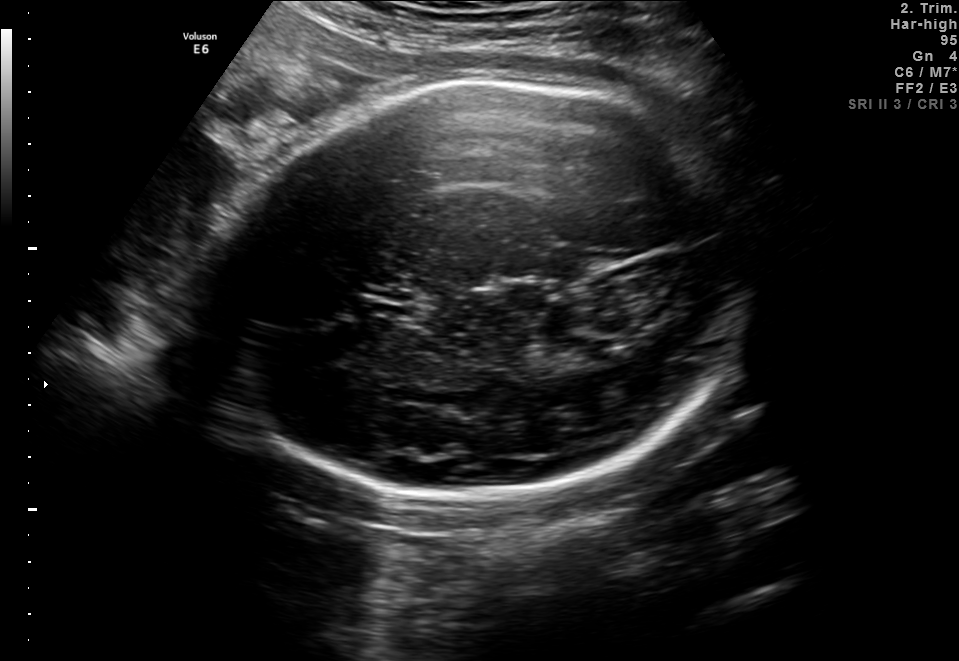
Fetal brain, trans-thalamic plane. Give [x1,y1,x2,y2] bounding boxes for each visible structure among: fetal head, CSP, LV.

Head: [204,76,753,489]